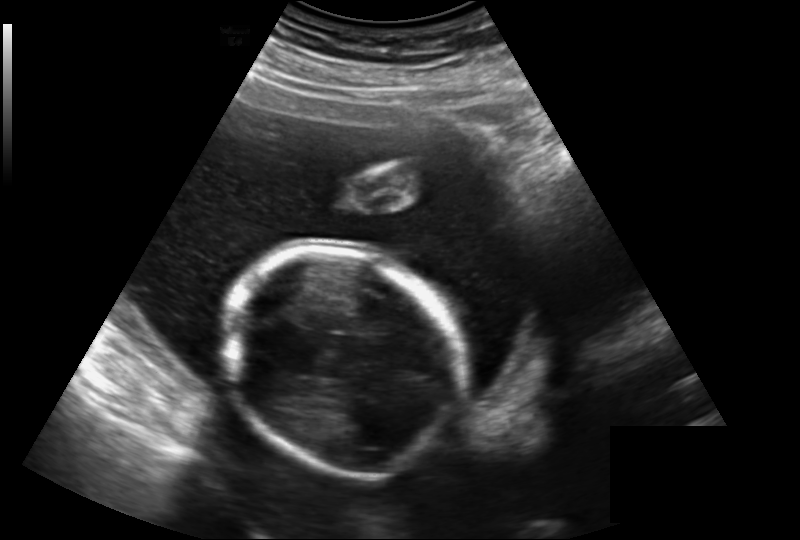
Fetal head ultrasound. Image width: 175.3 mm. Where is the fetal head?

Head bounding box: [222,251,466,474]